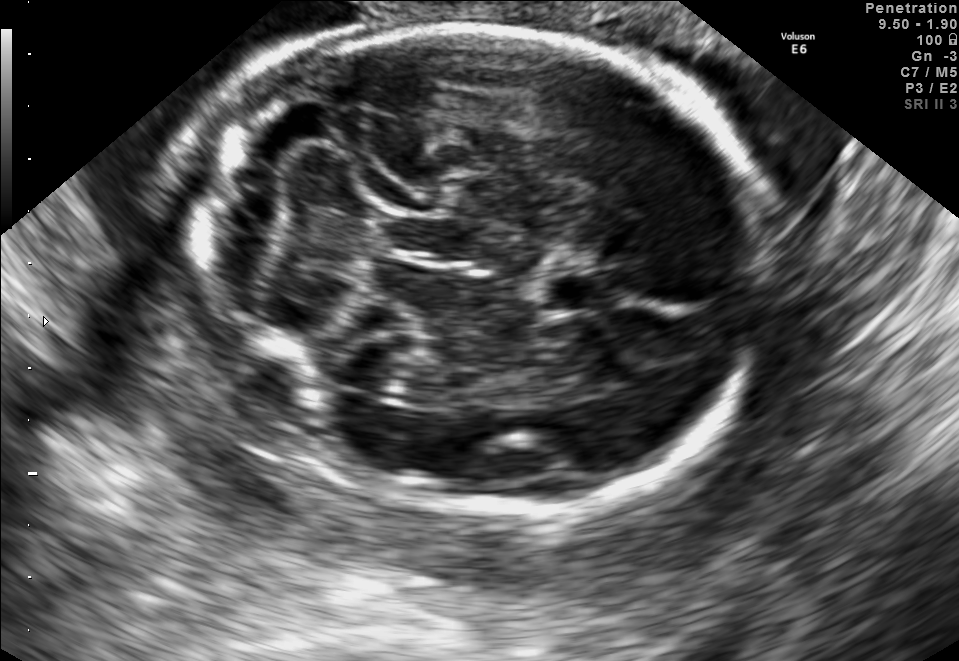
Fetal brain, trans-cerebellum plane. Where is the cavum septum pellucidum?

CSP bounding box: [535,267,625,317]